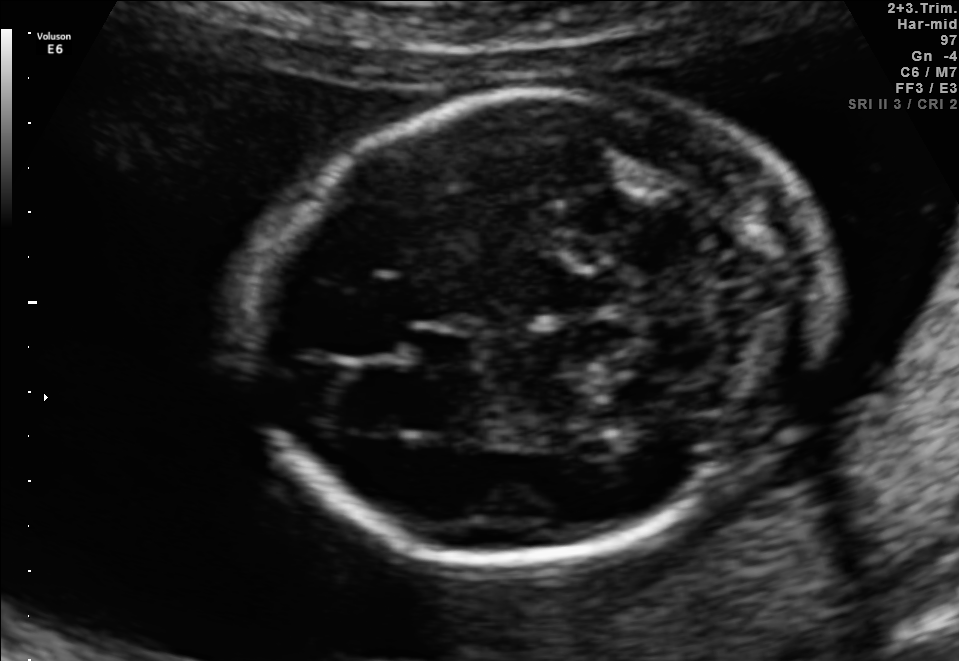
Classify this ultrasound image as one of these — fetal abdomen, fetal brain, fetal femur, fetal thorax, maternal cervix, or other. If it's fetal brain and one of the three standard brain planes (trans-thalamic, trans-cerebellum, trans-ventricular), name which.

Fetal brain (trans-cerebellum plane)